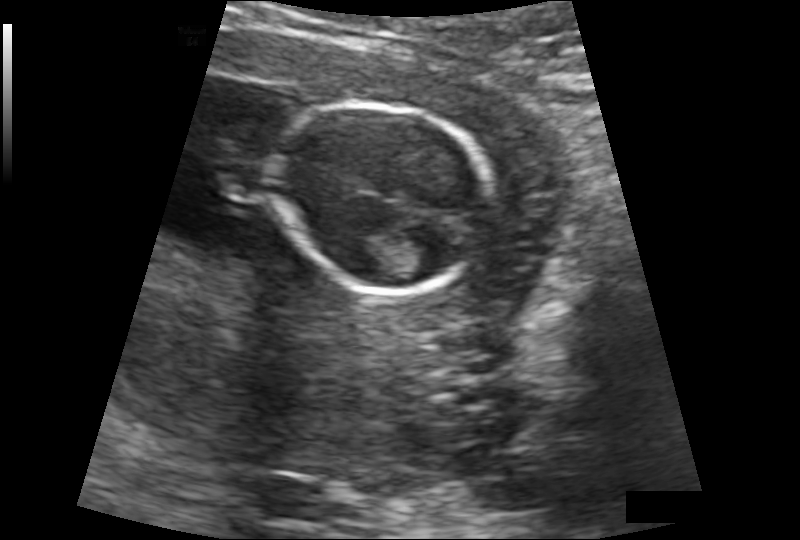
What is the fetal head circumference? Image width is 105.8 mm.

88.5 mm